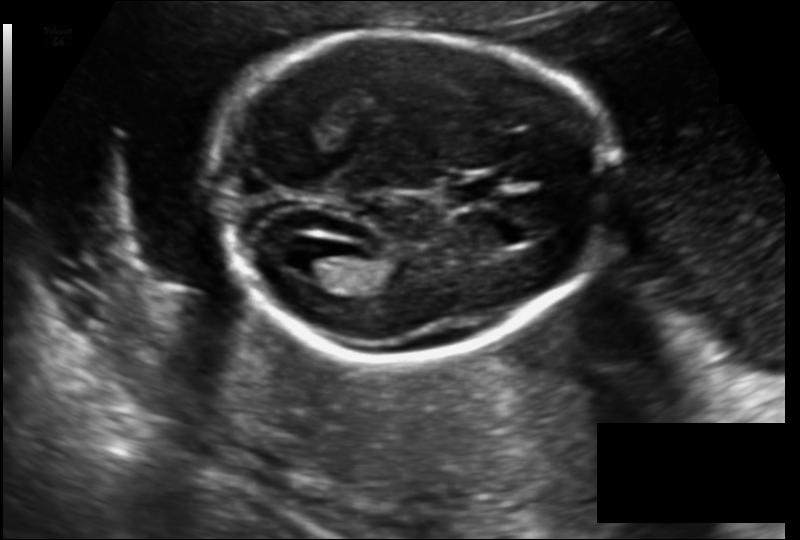
Fetal head ultrasound. Image width: 113.3 mm. Locate the fetal head.

Head: [214,32,610,361]